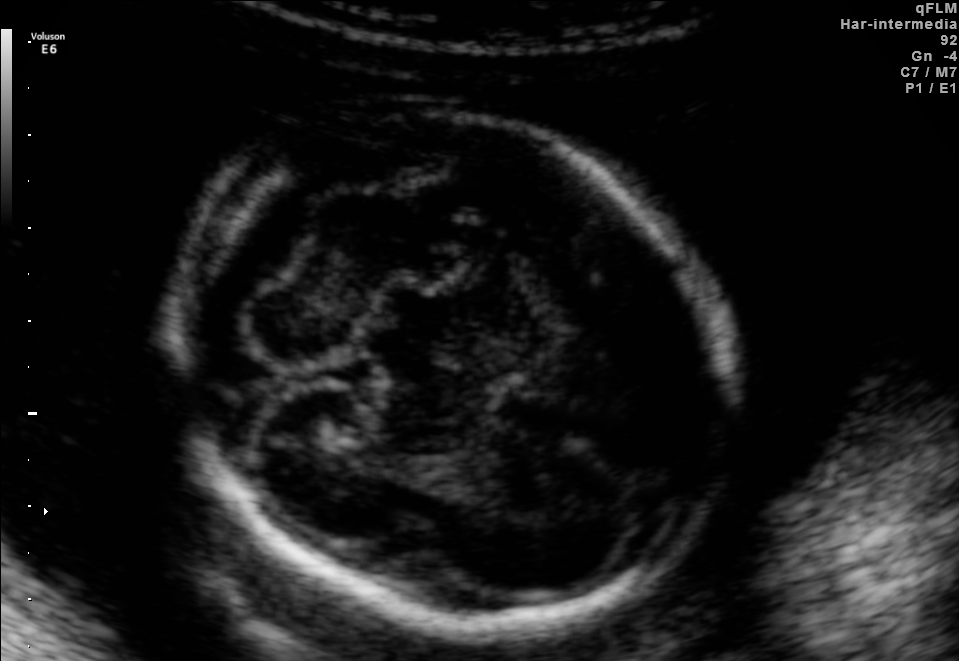
Fetal brain, trans-cerebellum plane. Locate the fetal head and, if visible, the cavum septum pellucidum (CSP) and lateral ventricle (LV). Give bounding boxes as [x1,y1,x2,y2].

Head: [181,101,726,624]